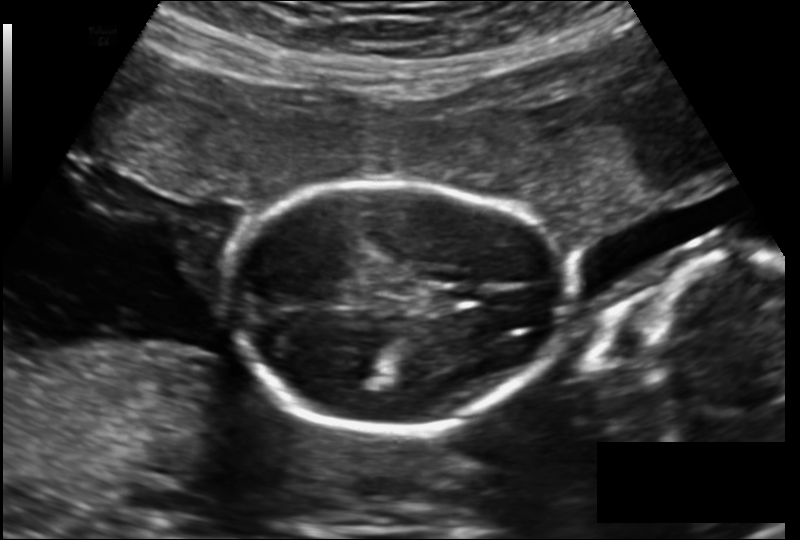
From this fetal ultrasound, estimate the head circumference (image width 125.7 mm).

Head circumference: 152.4 mm.